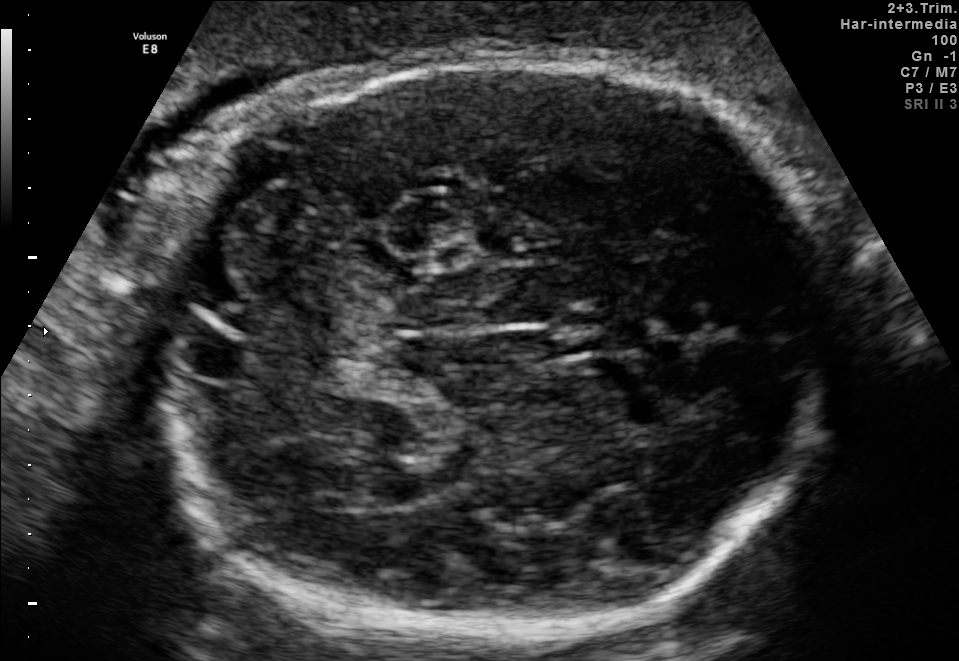
In this fetal brain, trans-cerebellum plane, give the bounding box of the cavum septum pellucidum.

[572,304,651,356]